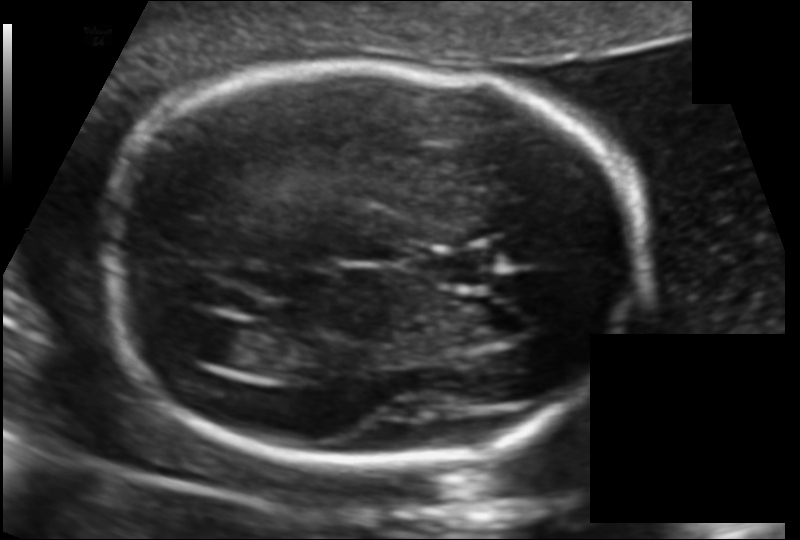
Fetal head ultrasound. Image width: 93.9 mm. Locate the cavum septum pellucidum.

CSP: [423,251,496,289]